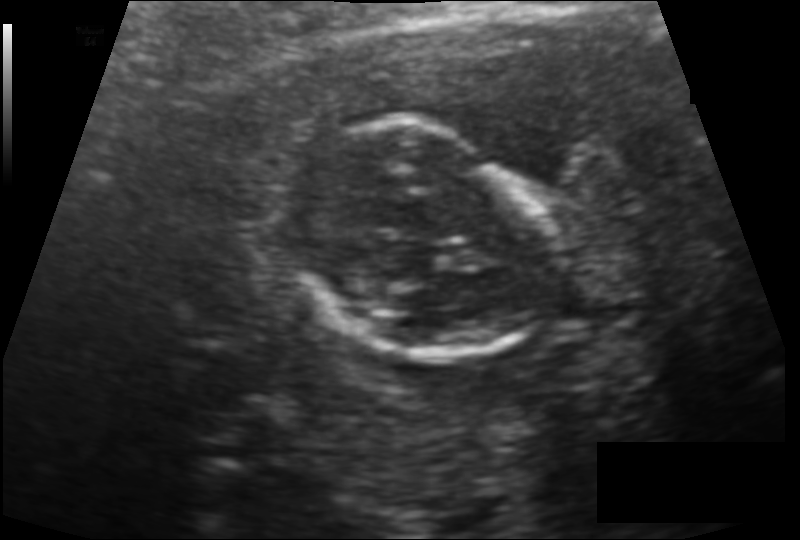
In this fetal head ultrasound, give bounding boxes for the head outline, cavum septum pellucidum (CSP), and lateral ventricle (LV), where visible. Image width: 91.6 mm.

Head: [283,122,552,361]